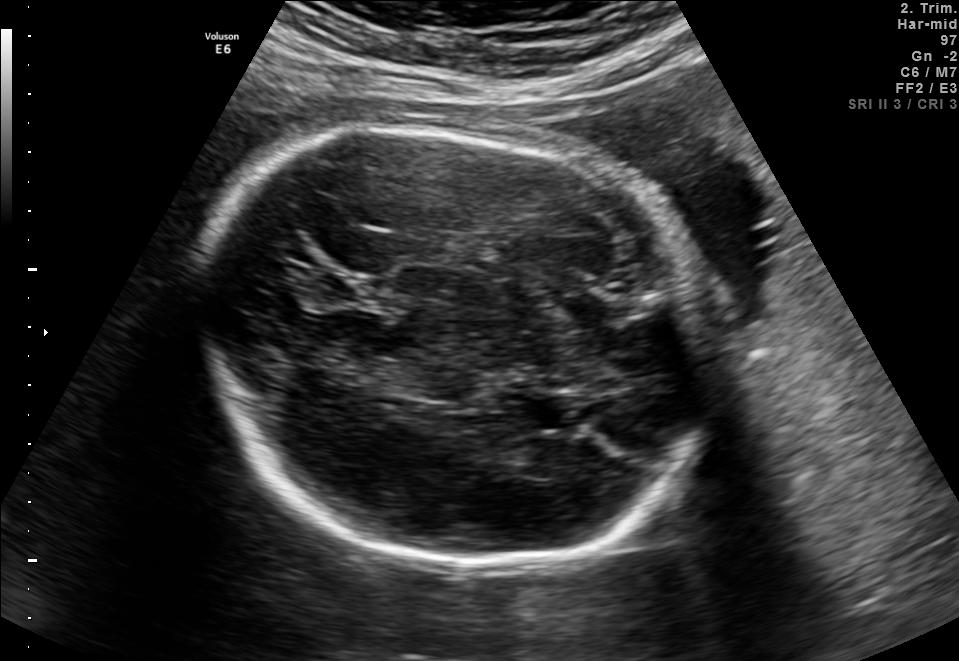
In this fetal brain, trans-thalamic plane, give the bounding box of the fetal head.

[201,121,704,570]